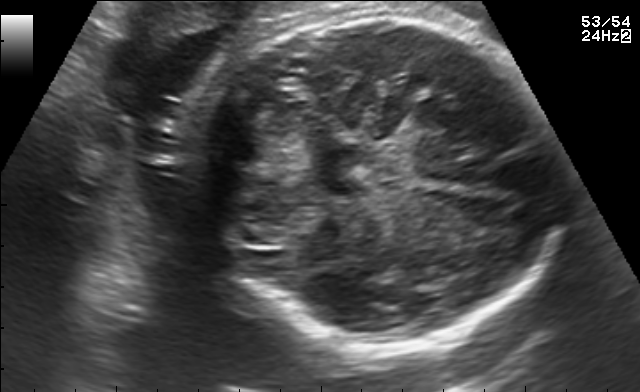
Identify the standard plane in this ultrasound image: fetal abdomen, fetal brain, fetal femur, fetal thorax, maternal cervix, or other. If it's fetal brain and one of the three standard brain planes (trans-thalamic, trans-cerebellum, trans-ventricular), name which.

Fetal brain (trans-cerebellum plane)